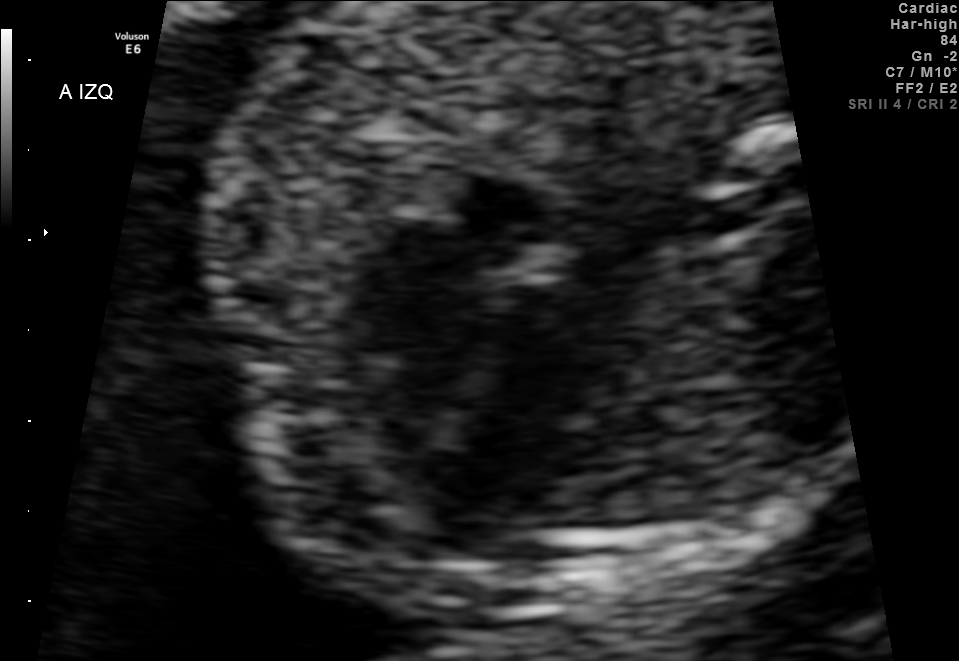
This is a 2D ultrasound frame. Does it show fetal abdomen, fetal brain, fetal femur, fetal thorax, maternal cervix, or other? If it's fetal brain and one of the three standard brain planes (trans-thalamic, trans-cerebellum, trans-ventricular), name which.

Fetal thorax